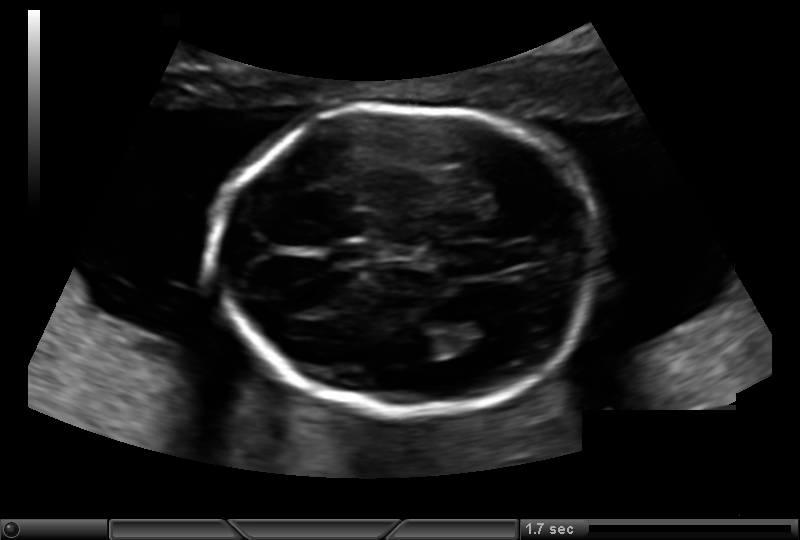
Estimate the fetal head circumference from this 2D ultrasound. Image width: 107.7 mm.

Head circumference: 154.6 mm.